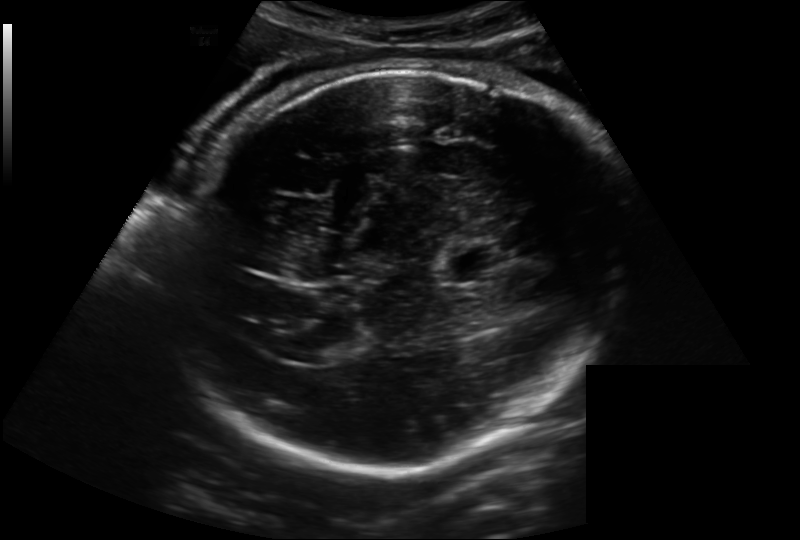
Fetal head ultrasound. Image width: 177.2 mm. Where is the cavum septum pellucidum?

CSP bounding box: [441,240,506,288]